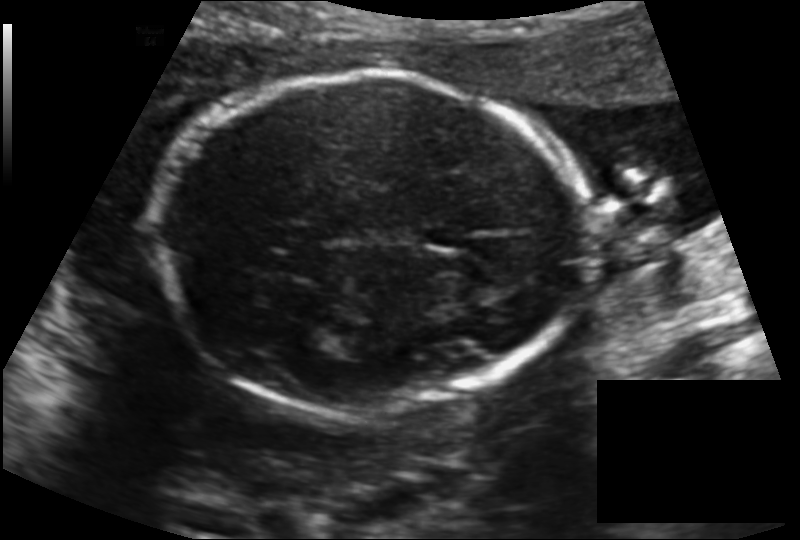
Estimate the fetal head circumference from this 2D ultrasound.

Head circumference: 182.3 mm (image width 116.2 mm).